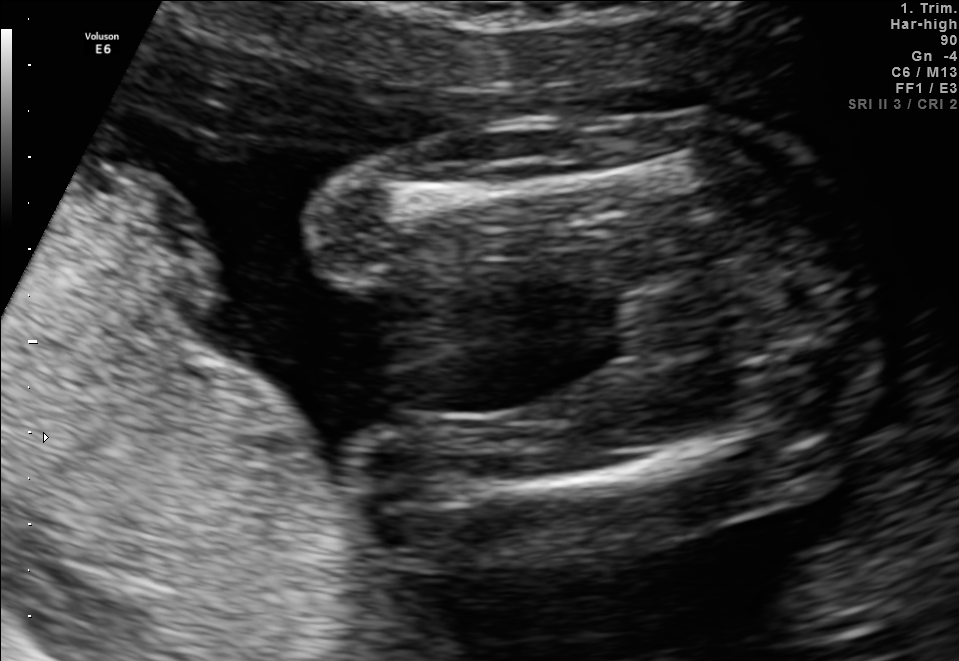
Identify the standard plane in this ultrasound image: fetal abdomen, fetal brain, fetal femur, fetal thorax, maternal cervix, or other. If it's fetal brain and one of the three standard brain planes (trans-thalamic, trans-cerebellum, trans-ventricular), name which.

Fetal femur